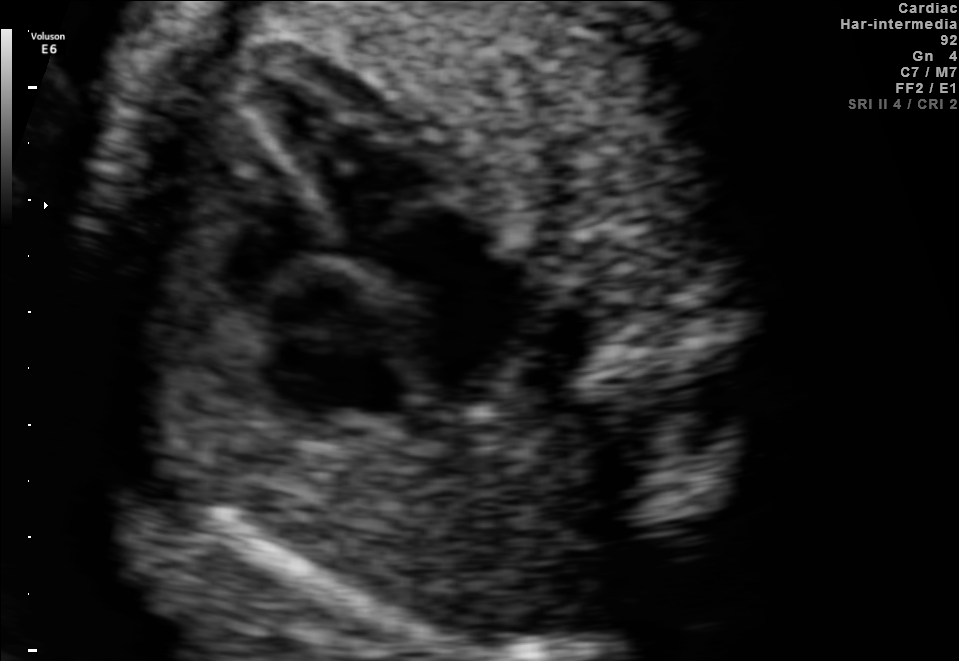
Identify the standard plane in this ultrasound image: fetal abdomen, fetal brain, fetal femur, fetal thorax, maternal cervix, or other. If it's fetal brain and one of the three standard brain planes (trans-thalamic, trans-cerebellum, trans-ventricular), name which.

Fetal thorax